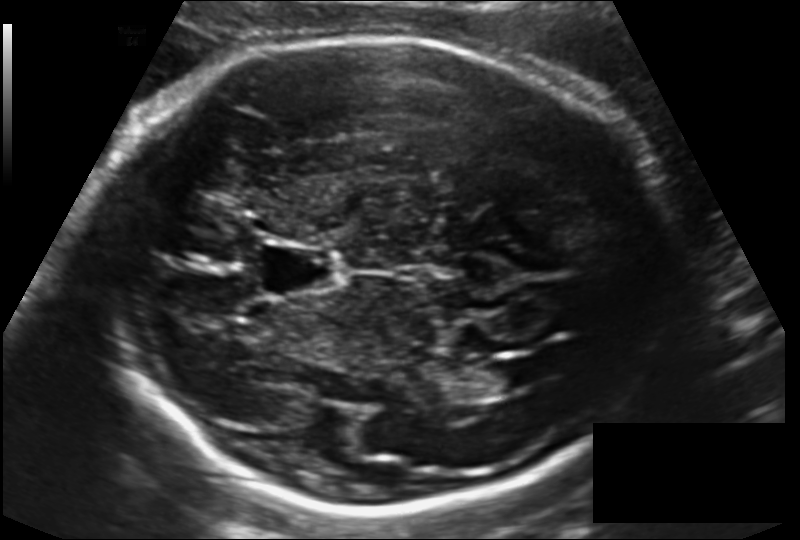
Fetal head ultrasound. Image width: 123.9 mm. Give [x1,y1,x2,y2] bounding boxes for each visible structure among: fetal head, CSP, LV.

Head: [94,37,669,515]
CSP: [259,245,341,294]
Lateral ventricle: [470,357,527,399]